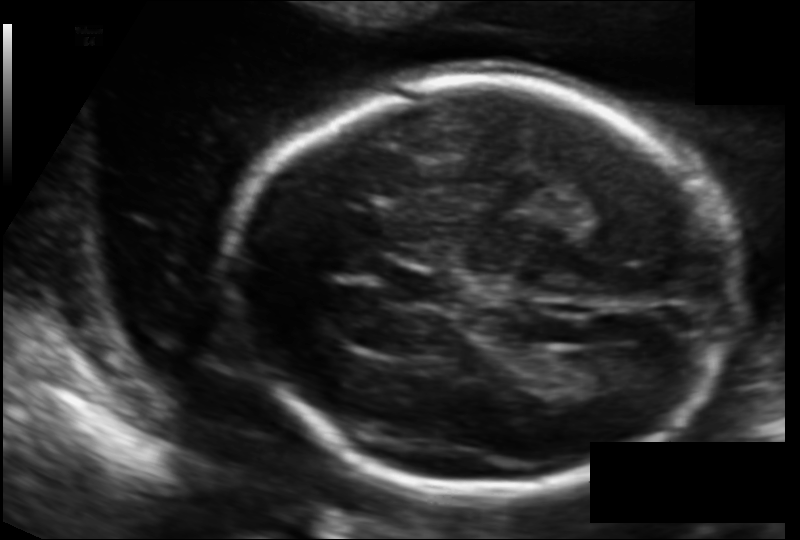
From this fetal ultrasound, estimate the head circumference (image width 100.4 mm).

Head circumference: 185.7 mm.